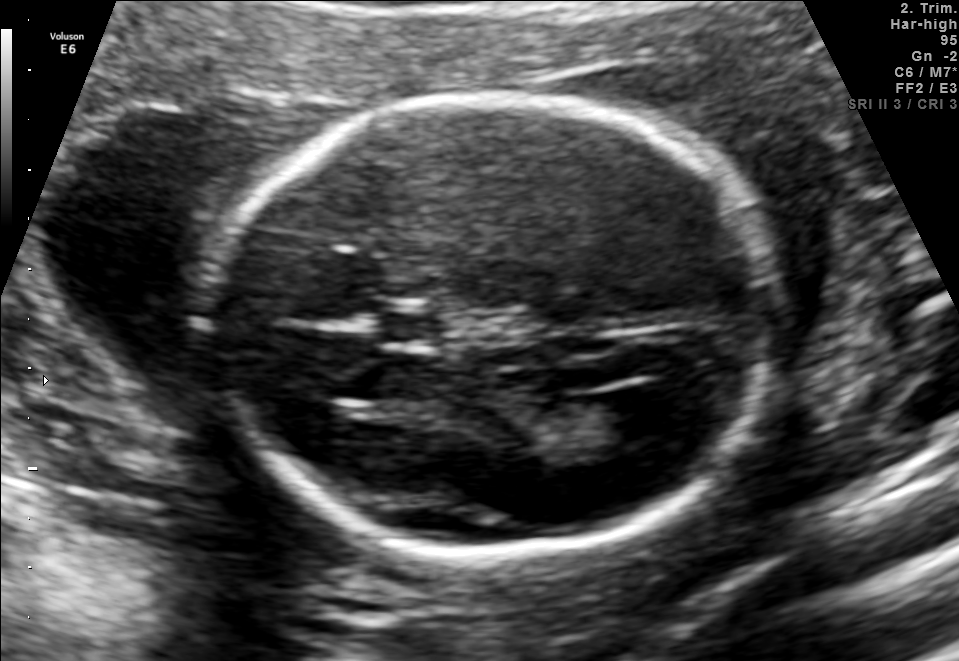
Fetal brain, trans-ventricular plane. Locate the cavum septum pellucidum.

CSP: [370,308,460,347]